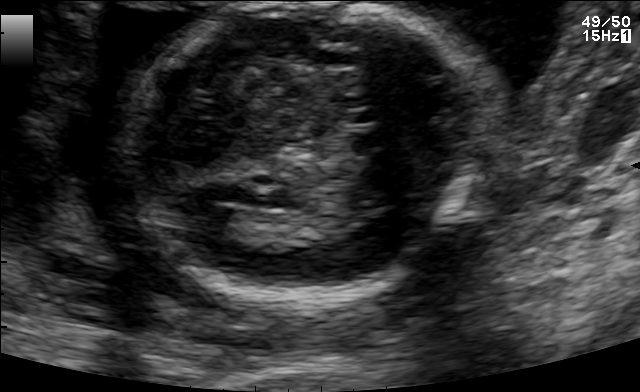
Fetal brain, trans-thalamic plane. Locate the fetal head and, if visible, the cavum septum pellucidum (CSP) and lateral ventricle (LV). Give bounding boxes as [x1,y1,x2,y2].

Head: [133,2,467,302]
Lateral ventricle: [195,203,257,245]